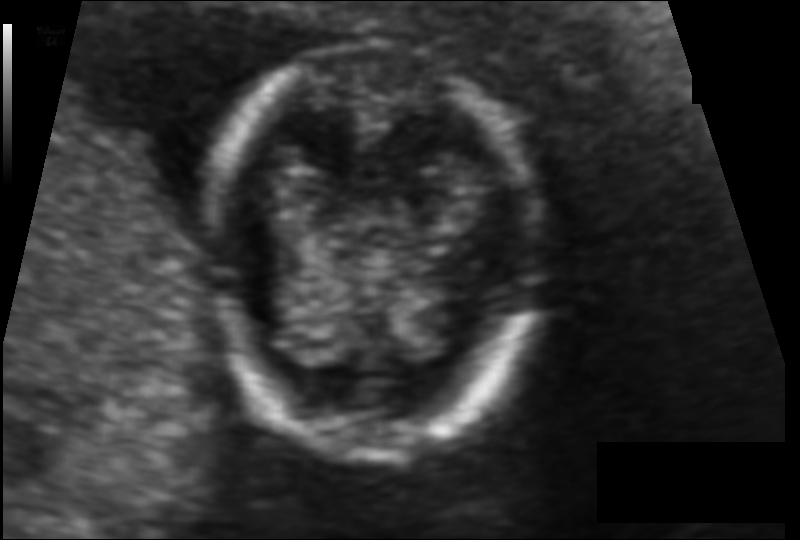
Fetal head ultrasound. Image width: 63.9 mm. Where is the fetal head?

Head bounding box: [212,46,535,460]